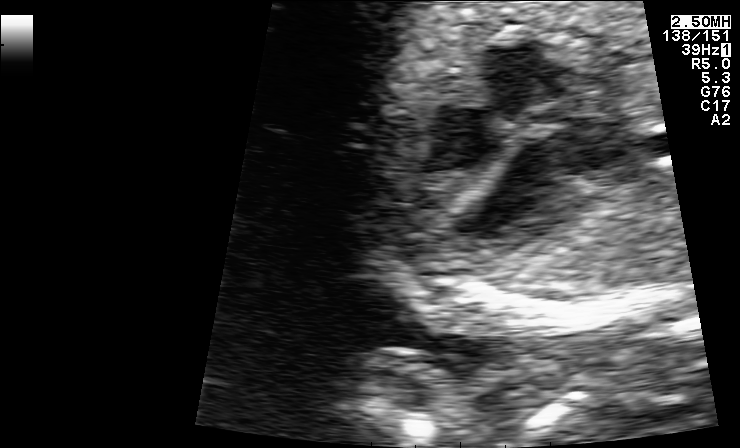
Identify the standard plane in this ultrasound image: fetal abdomen, fetal brain, fetal femur, fetal thorax, maternal cervix, or other. If it's fetal brain and one of the three standard brain planes (trans-thalamic, trans-cerebellum, trans-ventricular), name which.

Fetal thorax